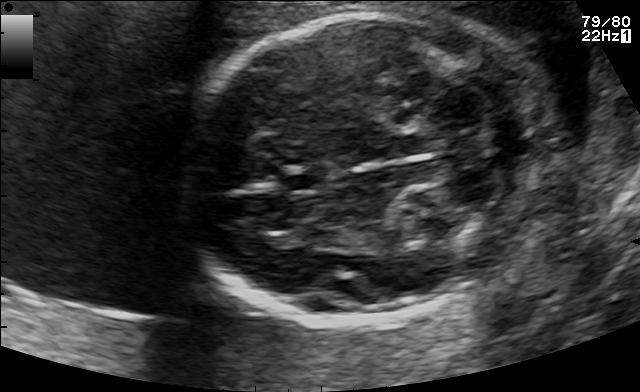
Fetal brain, trans-cerebellum plane. Give [x1,y1,x2,y2] bounding boxes for each visible structure among: fetal head, CSP, LV.

Head: [180,12,558,321]
CSP: [277,165,332,196]